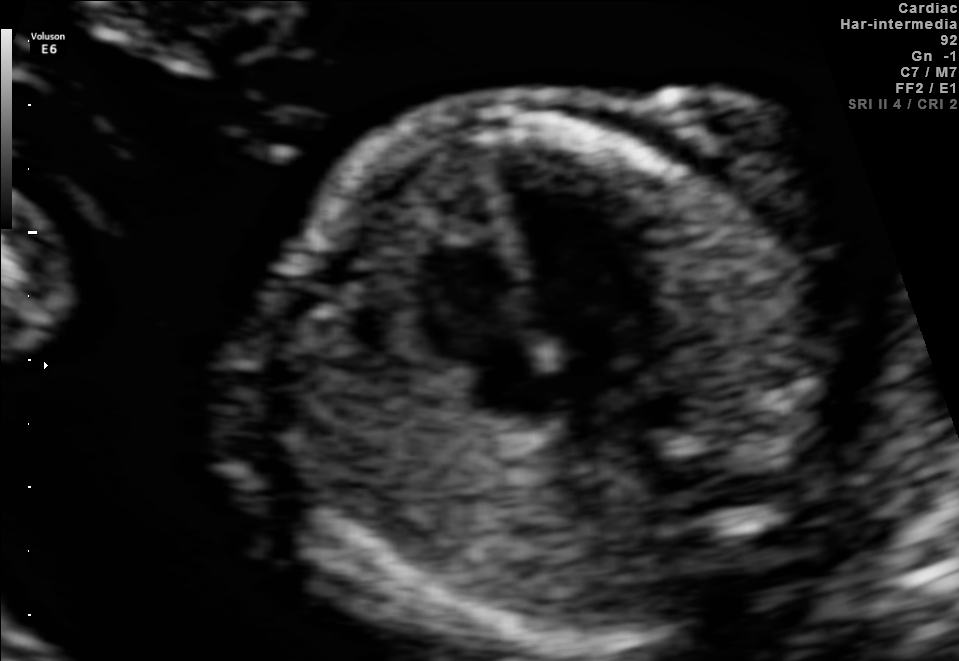
Identify the standard plane in this ultrasound image: fetal abdomen, fetal brain, fetal femur, fetal thorax, maternal cervix, or other. If it's fetal brain and one of the three standard brain planes (trans-thalamic, trans-cerebellum, trans-ventricular), name which.

Fetal thorax